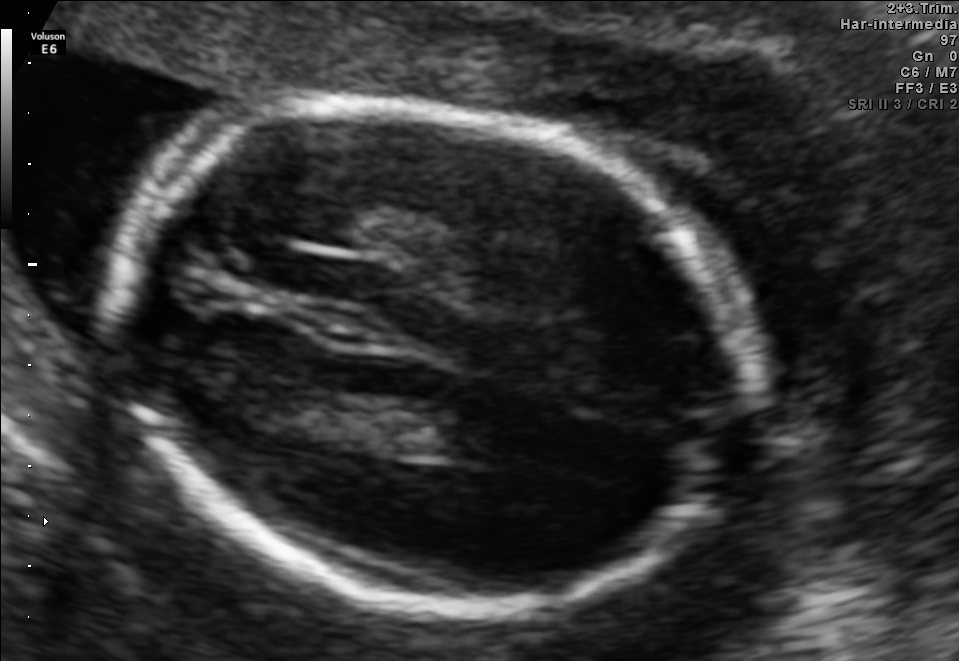
Fetal brain, trans-thalamic plane. Locate the fetal head.

Head: [102,100,743,615]